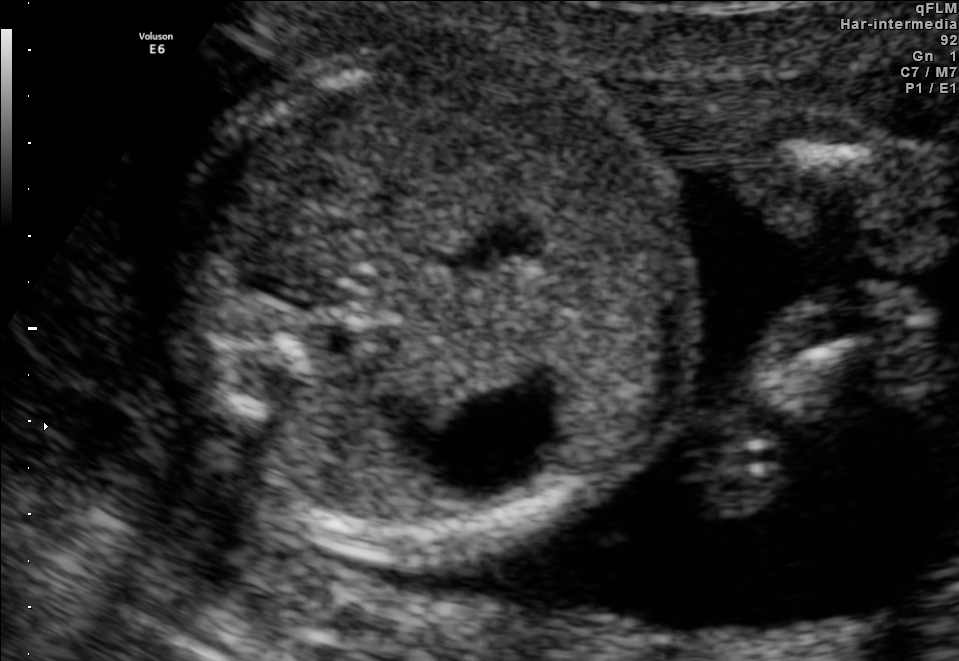
Identify the standard plane in this ultrasound image: fetal abdomen, fetal brain, fetal femur, fetal thorax, maternal cervix, or other. If it's fetal brain and one of the three standard brain planes (trans-thalamic, trans-cerebellum, trans-ventricular), name which.

Fetal abdomen